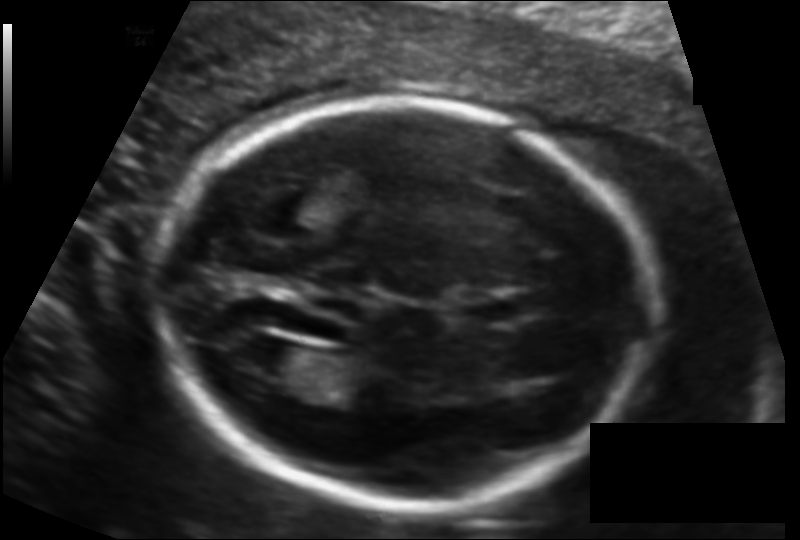
Fetal head ultrasound. Image width: 98.9 mm. Locate the fetal head.

Head: [158,98,649,507]